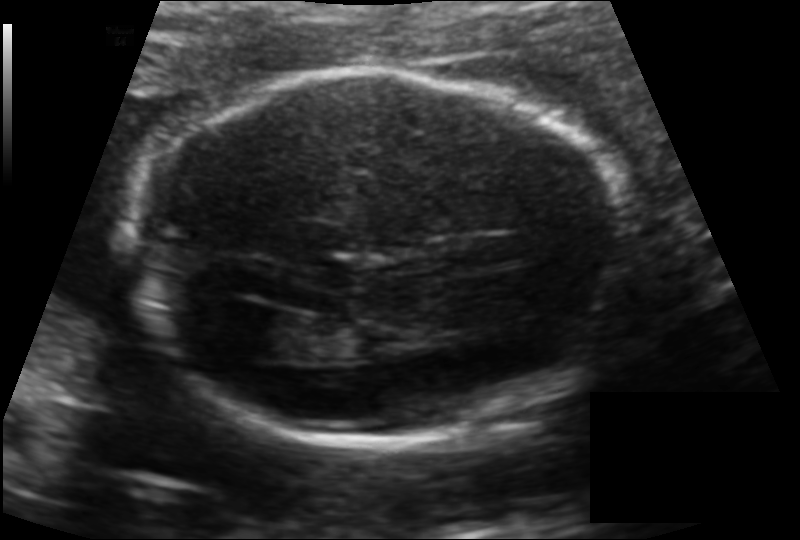
Fetal head ultrasound. Image width: 107.1 mm. Locate the fetal head.

Head: [138,69,631,441]